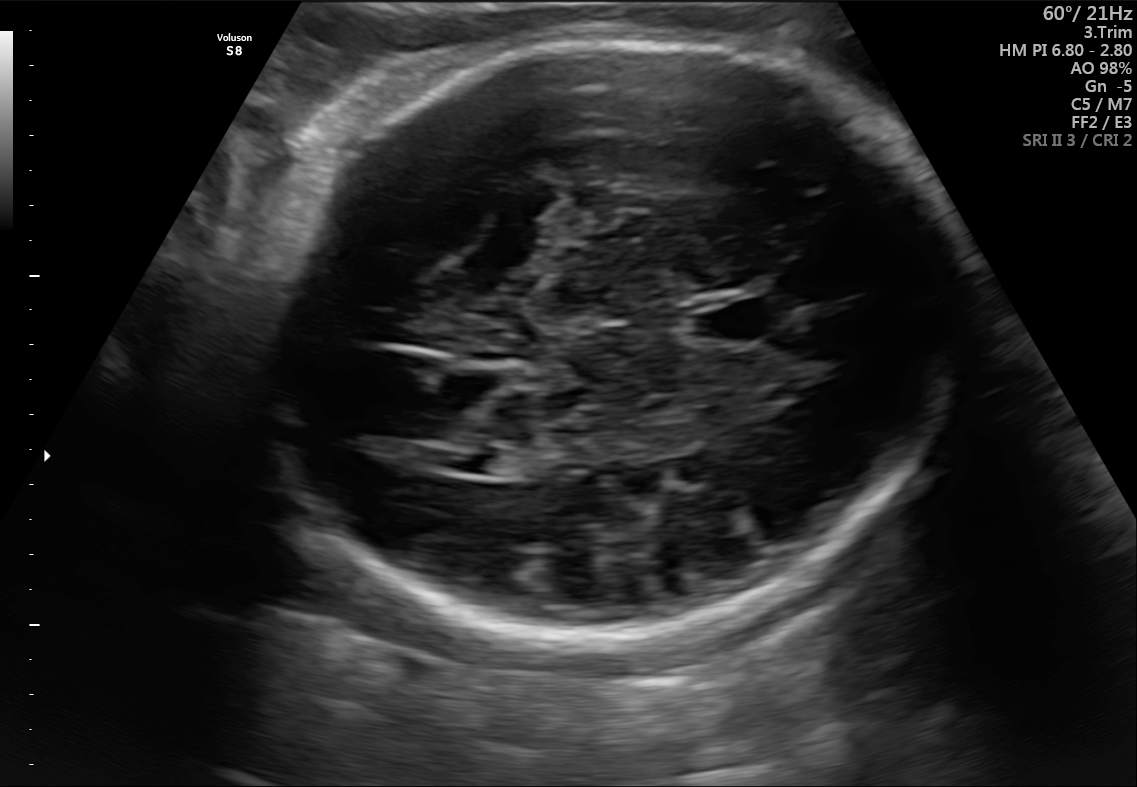
Fetal brain, trans-ventricular plane. Locate the cavum septum pellucidum.

CSP: [690,304,765,341]